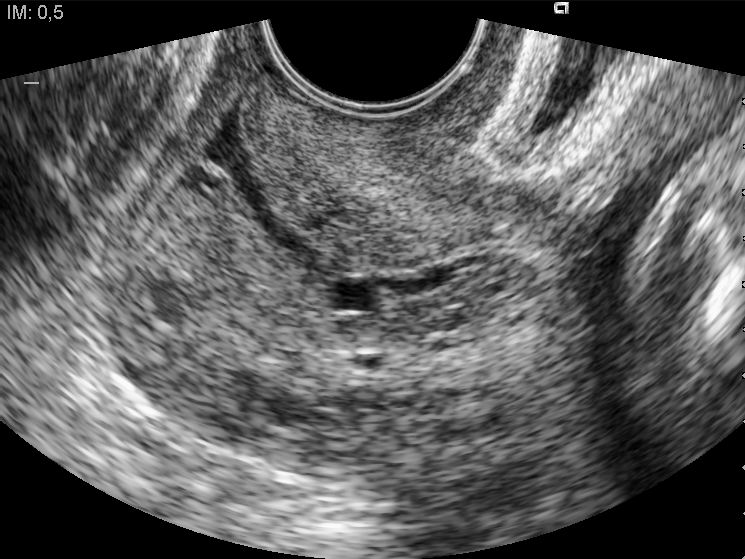
Classify this ultrasound image as one of these — fetal abdomen, fetal brain, fetal femur, fetal thorax, maternal cervix, or other. If it's fetal brain and one of the three standard brain planes (trans-thalamic, trans-cerebellum, trans-ventricular), name which.

Maternal cervix